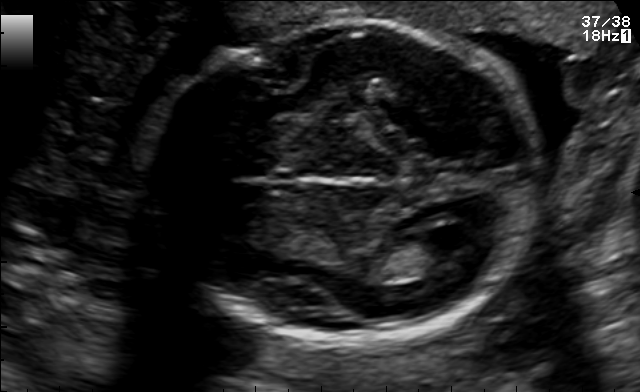
Fetal brain, trans-ventricular plane. Locate the fetal head and, if visible, the cavum septum pellucidum (CSP) and lateral ventricle (LV). Give bounding boxes as [x1,y1,x2,y2].

Head: [141,9,553,351]
CSP: [273,174,297,190]
Lateral ventricle: [422,215,491,257]